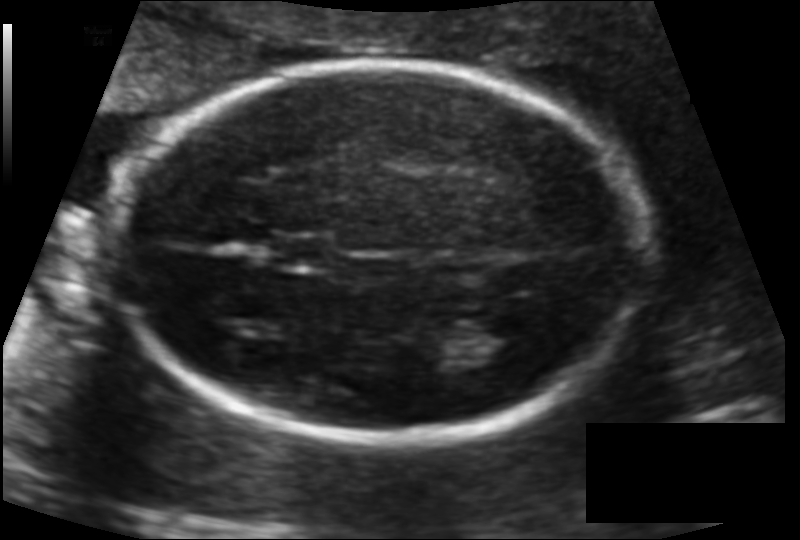
In this fetal head ultrasound, give the bounding box of the cavum septum pellucidum. Image width: 91.7 mm.

[275,234,334,270]